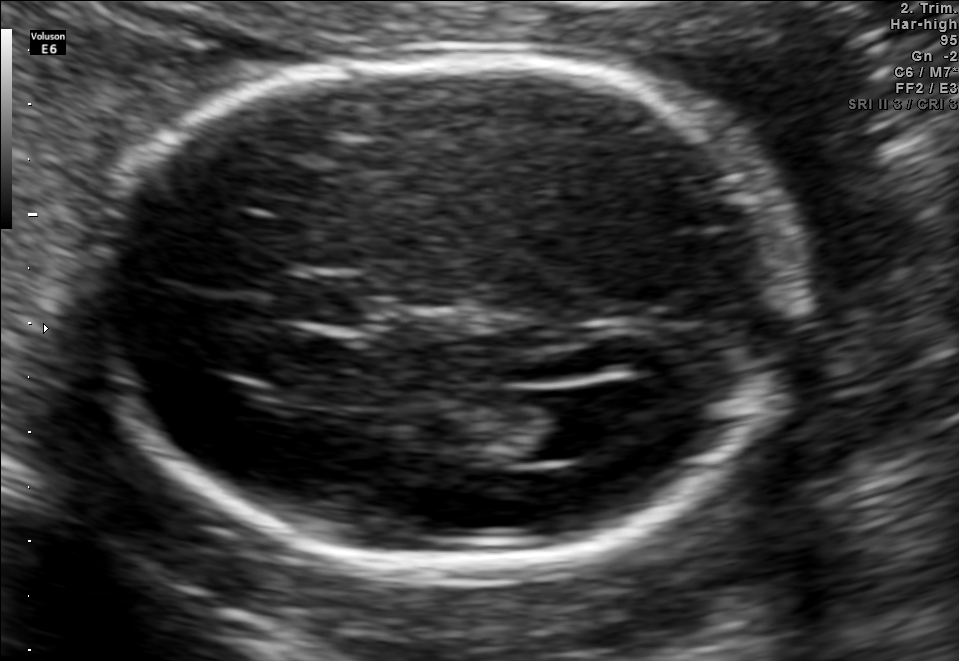
Fetal brain, trans-ventricular plane. Where is the cavum septum pellucidum?

CSP bounding box: [288,275,364,325]